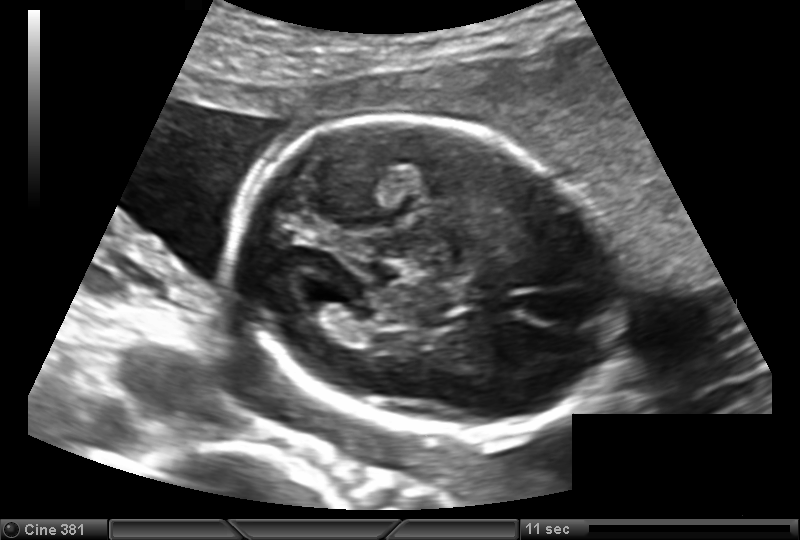
Fetal head ultrasound. Image width: 111.0 mm. Locate the fetal head and, if visible, the cavum septum pellucidum (CSP) and lateral ventricle (LV). Give bounding boxes as [x1,y1,x2,y2].

Head: [234,119,620,439]
Lateral ventricle: [292,276,351,335]